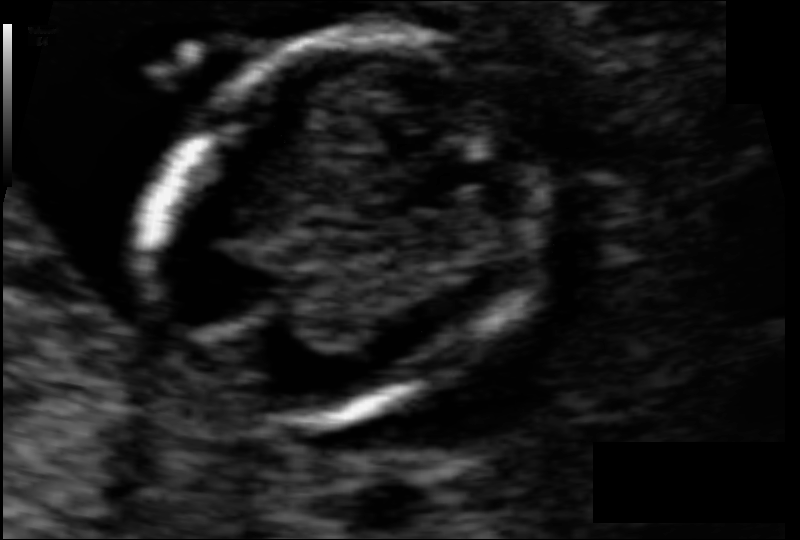
Fetal head ultrasound. Image width: 48.5 mm. Locate the fetal head and, if visible, the cavum septum pellucidum (CSP) and lateral ventricle (LV). Give bounding boxes as [x1,y1,x2,y2].

Head: [148,37,539,418]